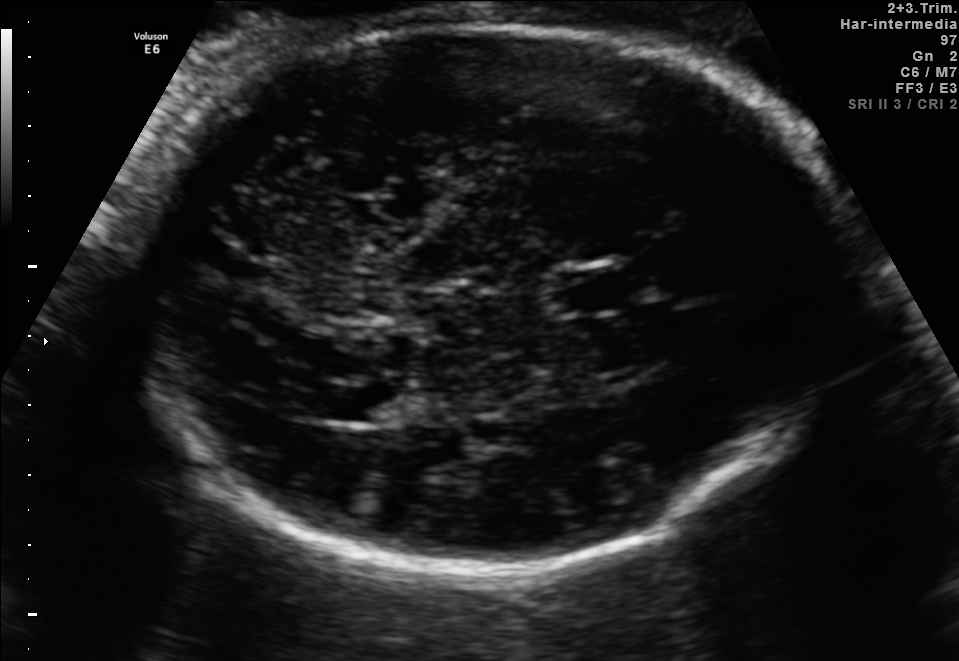
Fetal brain, trans-thalamic plane. Locate the cavum septum pellucidum.

CSP: [555,264,633,312]